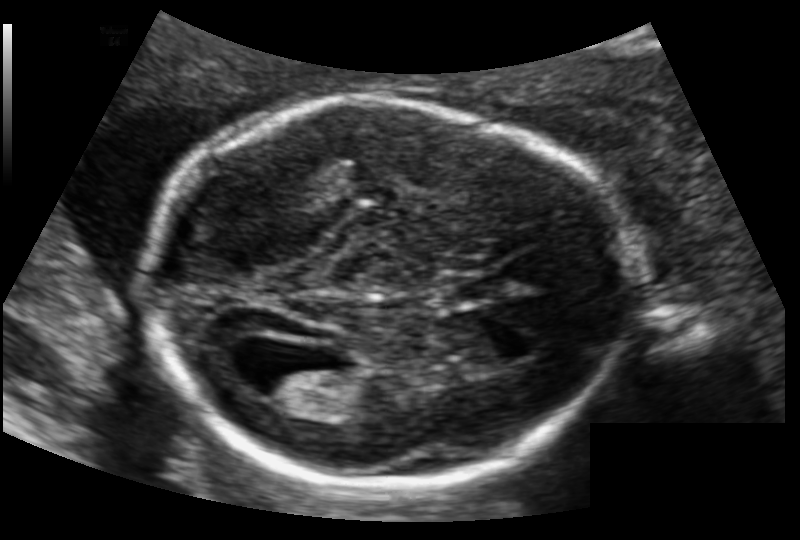
Estimate the fetal head circumference from this 2D ultrasound.

Head circumference: 178.3 mm (image width 100.7 mm).